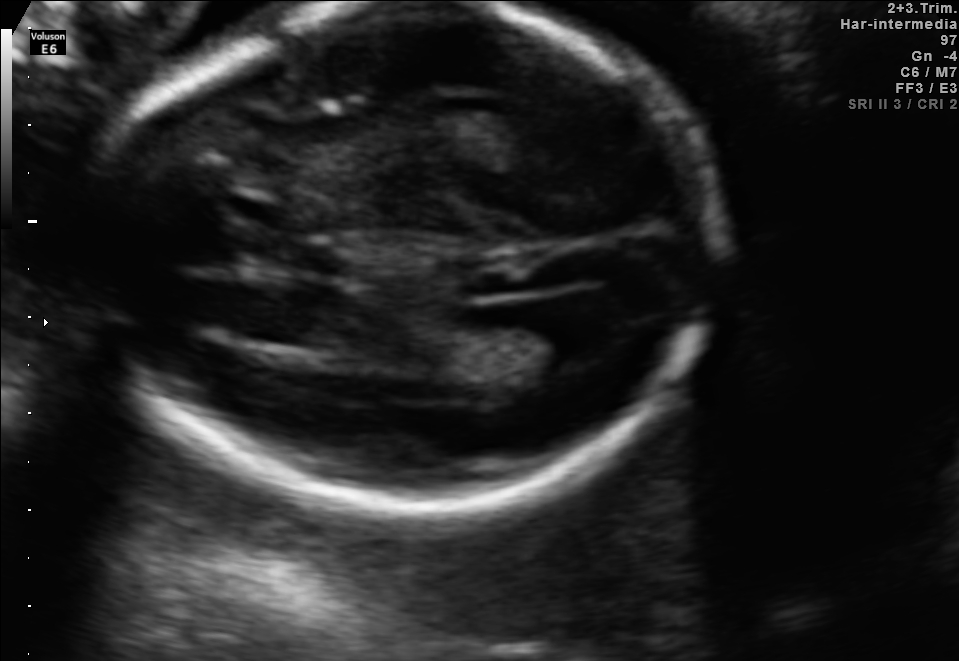
In this fetal brain, trans-ventricular plane, give bounding boxes for the head outline, cavum septum pellucidum (CSP), and lateral ventricle (LV), where visible.

Head: [74,1,741,526]
Lateral ventricle: [505,286,623,380]